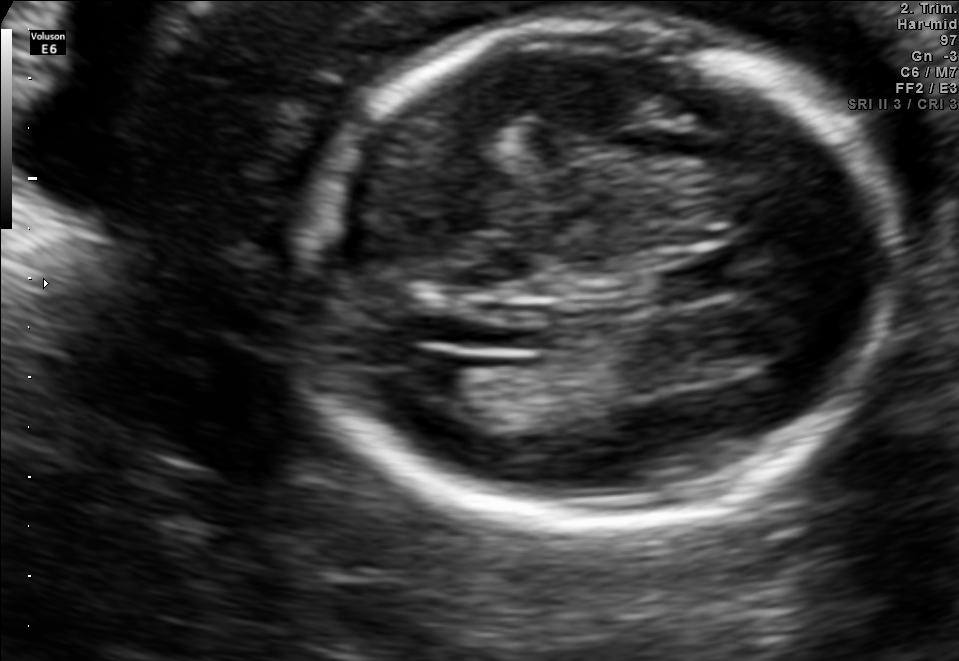
Fetal brain, trans-ventricular plane. Locate the fetal head and, if visible, the cavum septum pellucidum (CSP) and lateral ventricle (LV). Give bounding boxes as [x1,y1,x2,y2].

Head: [285,10,914,539]
CSP: [657,253,750,308]
Lateral ventricle: [398,343,473,403]